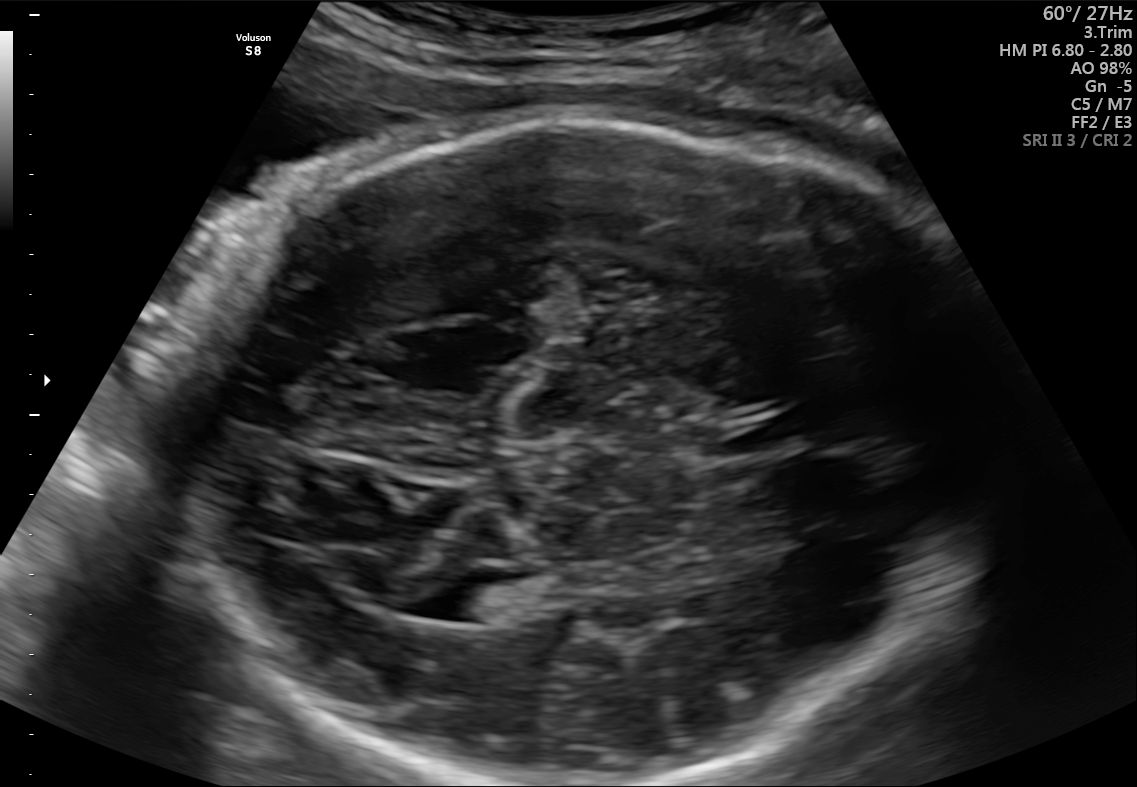
In this fetal brain, trans-thalamic plane, give the bounding box of the fetal head.

[177,119,1010,785]